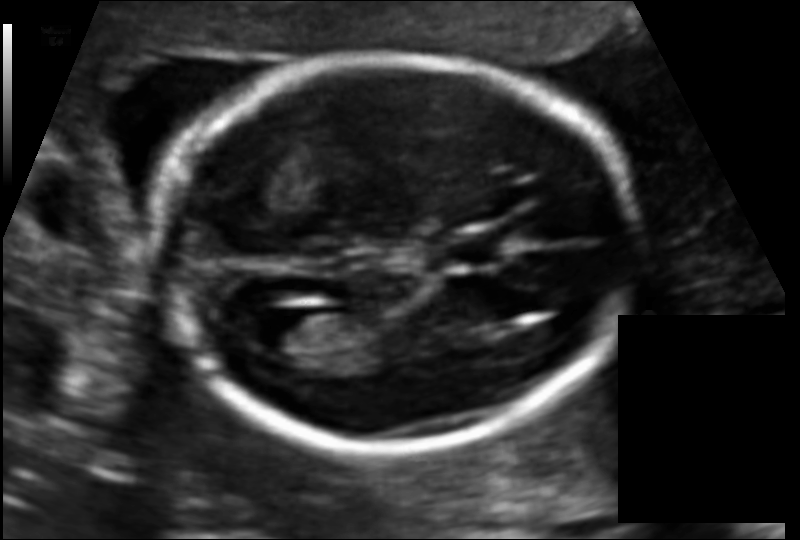
Fetal head ultrasound. Image width: 87.1 mm. Where is the fetal head?

Head bounding box: [158,55,636,446]